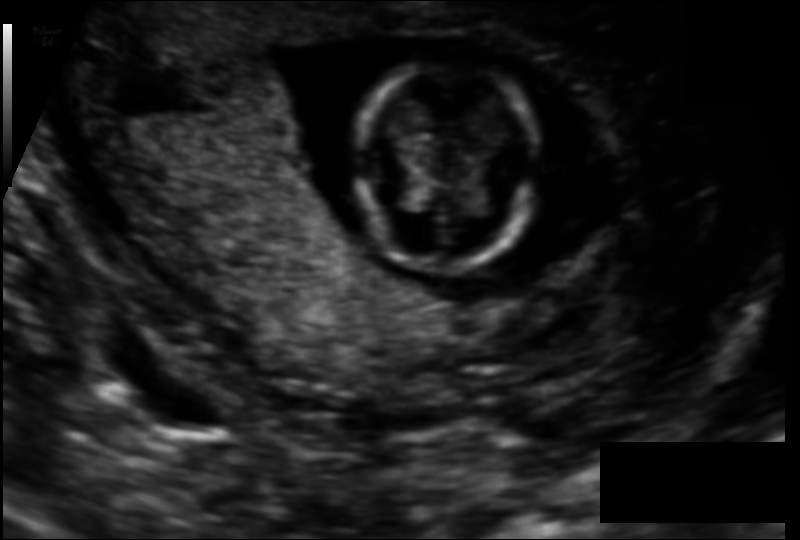
From this fetal ultrasound, estimate the head circumference (image width 88.1 mm).

Head circumference: 69.7 mm.